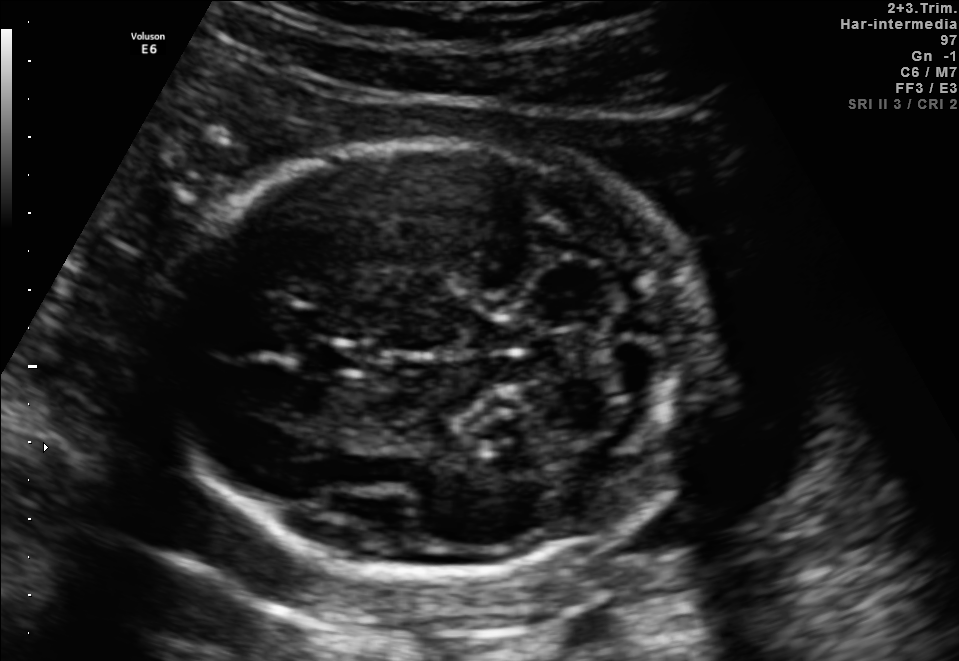
Fetal brain, trans-cerebellum plane. Where is the fetal head?

Head bounding box: [163,141,712,570]